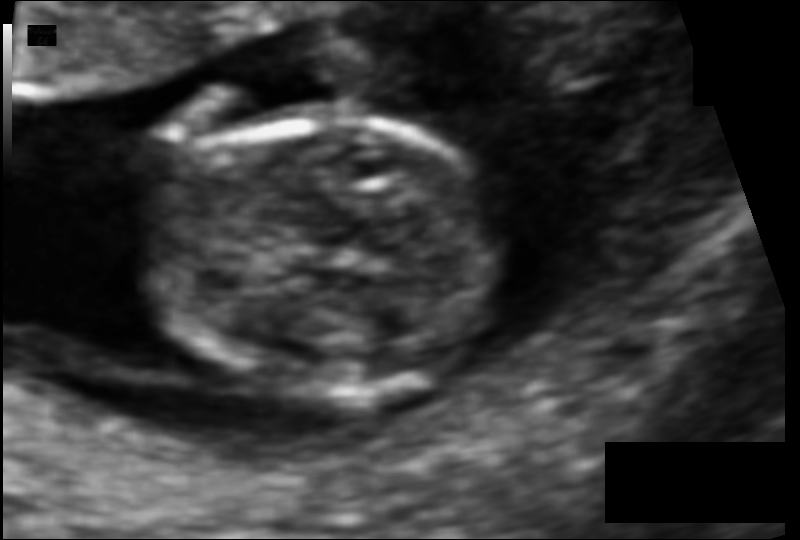
Fetal head ultrasound. Image width: 58.2 mm. Locate the fetal head.

Head: [146,120,509,400]